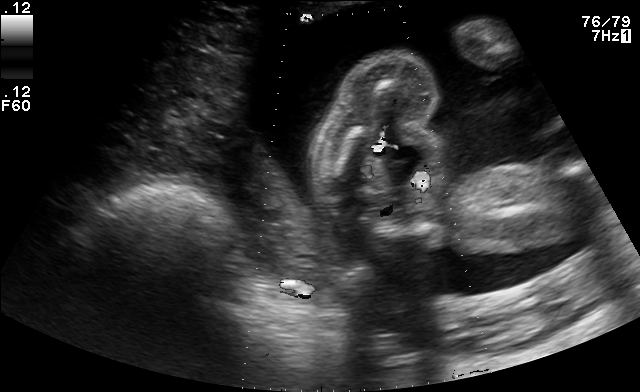
Classify this ultrasound image as one of these — fetal abdomen, fetal brain, fetal femur, fetal thorax, maternal cervix, or other. If it's fetal brain and one of the three standard brain planes (trans-thalamic, trans-cerebellum, trans-ventricular), name which.

Other